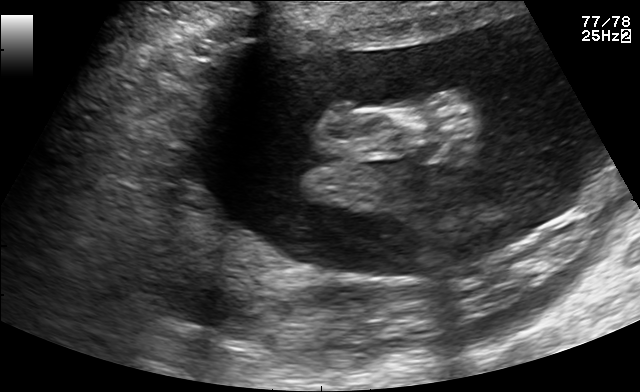
This is a 2D ultrasound frame. Does it show fetal abdomen, fetal brain, fetal femur, fetal thorax, maternal cervix, or other? If it's fetal brain and one of the three standard brain planes (trans-thalamic, trans-cerebellum, trans-ventricular), name which.

Other